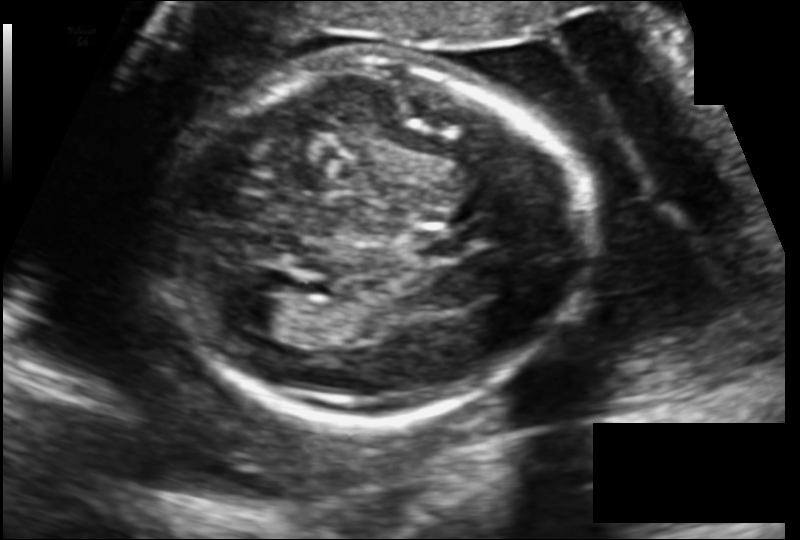
In this fetal head ultrasound, give the bounding box of the lateral ventricle. Image width: 110.0 mm.

[224,291,290,335]